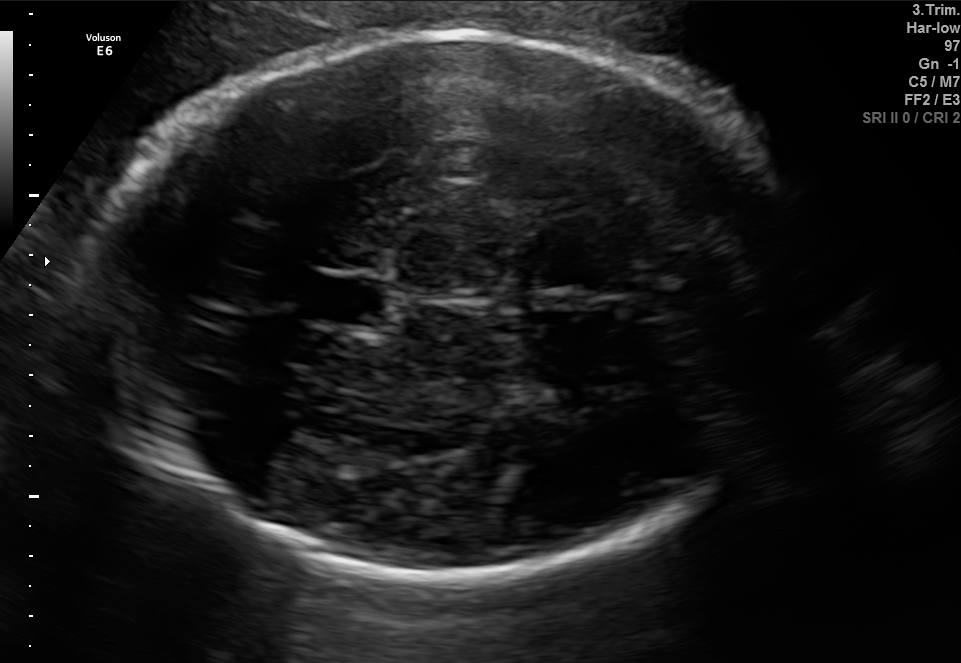
Fetal brain, trans-thalamic plane. Give [x1,y1,x2,y2] bounding boxes for each visible structure among: fetal head, CSP, LV.

Head: [91,34,810,577]
CSP: [307,275,383,326]